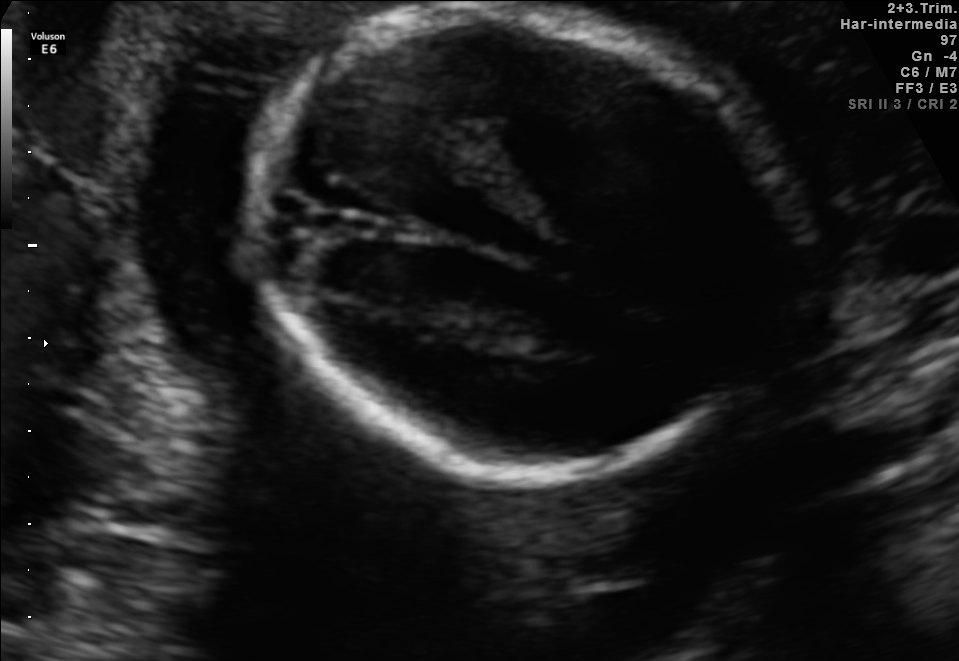
In this fetal brain, trans-thalamic plane, give the bounding box of the fetal head.

[253,11,804,474]